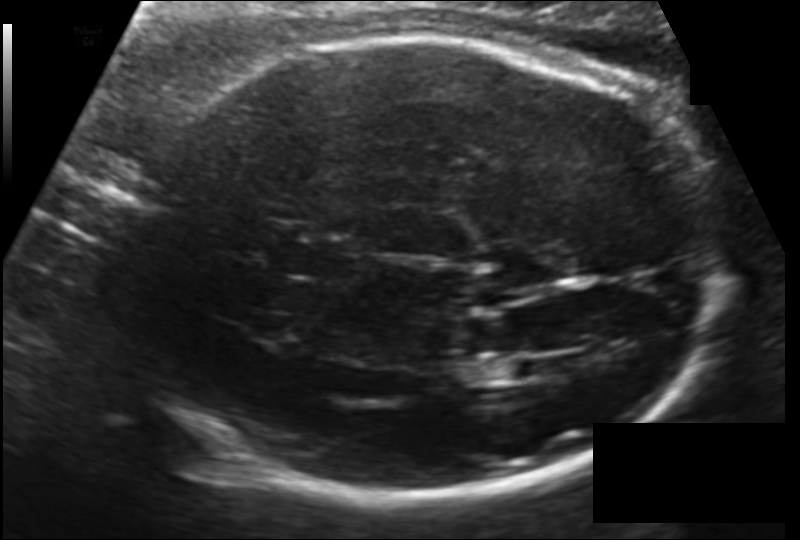
In this fetal head ultrasound, give the bounding box of the fetal head. Image width: 120.6 mm.

[122,38,723,501]